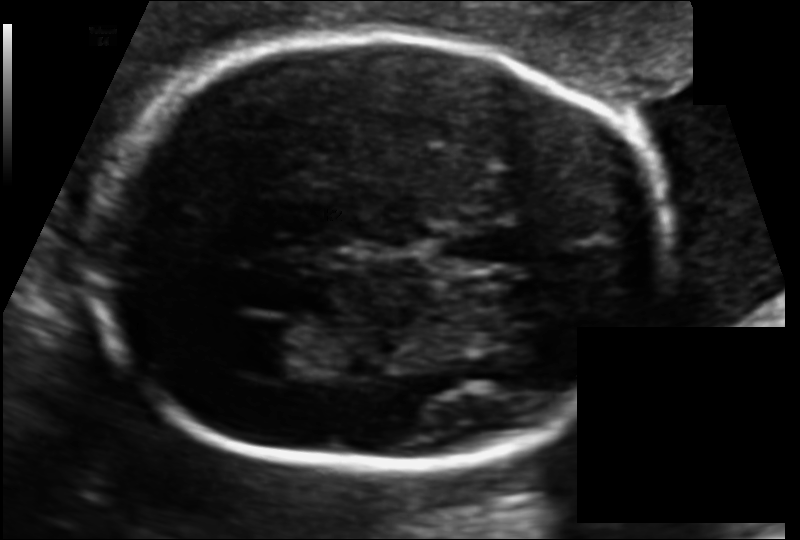
Fetal head ultrasound. Image width: 89.0 mm. Where is the cavum septum pellucidum?

CSP bounding box: [440,216,530,272]